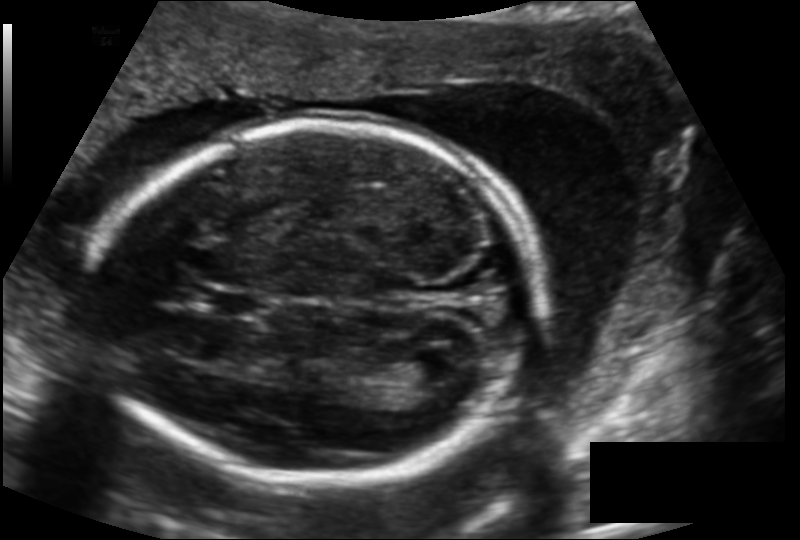
In this fetal head ultrasound, give the bounding box of the lateral ventricle. Image width: 114.6 mm.

[389,341,460,397]